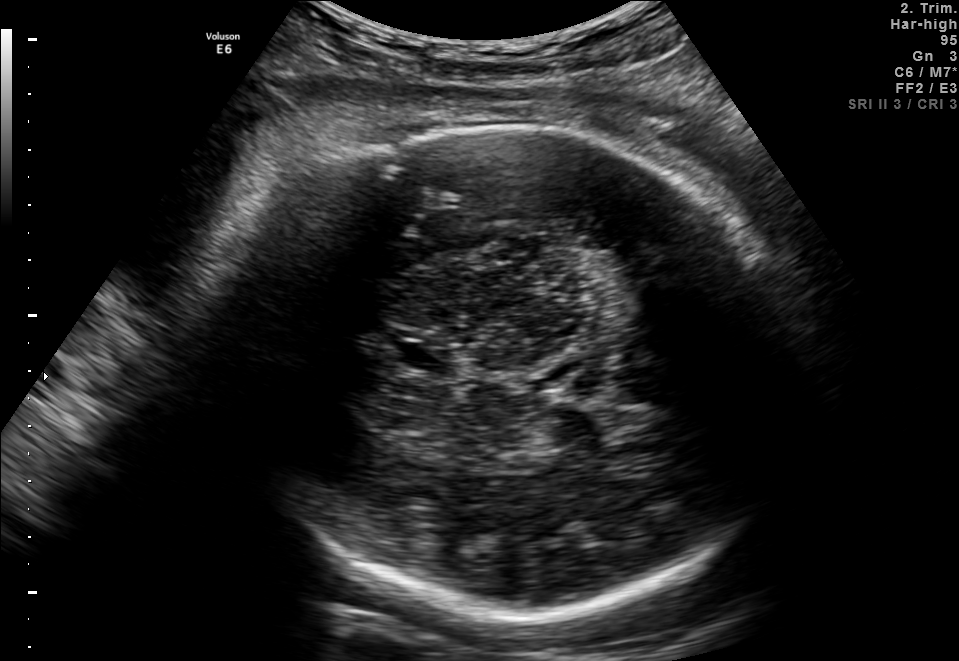
Fetal brain, trans-thalamic plane. Where is the fetal head?

Head bounding box: [227,129,798,614]